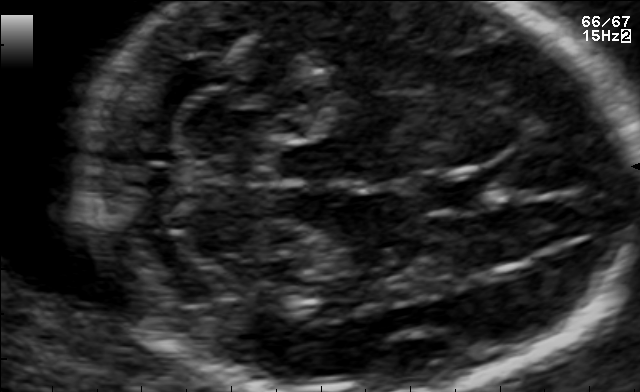
Fetal brain, trans-cerebellum plane. Locate the fetal head and, if visible, the cavum septum pellucidum (CSP) and lateral ventricle (LV). Give bounding boxes as [x1,y1,x2,y2].

Head: [81,4,635,391]
CSP: [415,163,504,219]